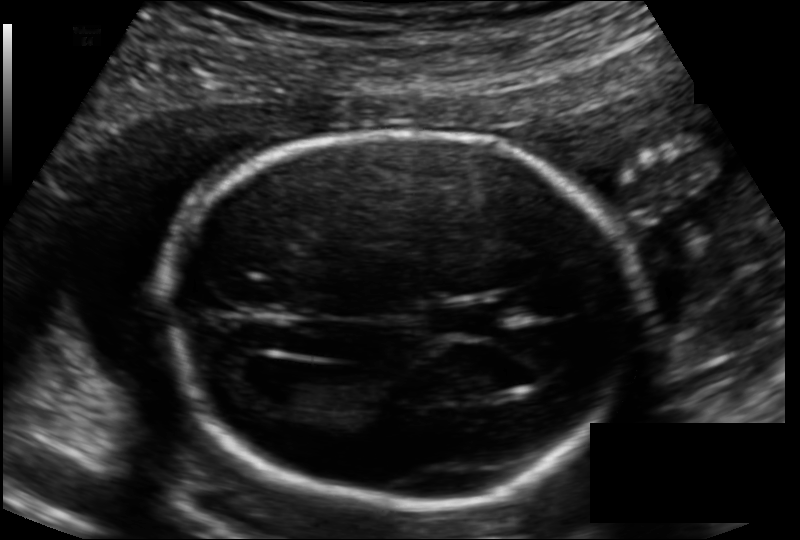
Measure the fetal head circumference shown in this ultrasound image. Image width: 100.8 mm.

Head circumference: 171.2 mm.